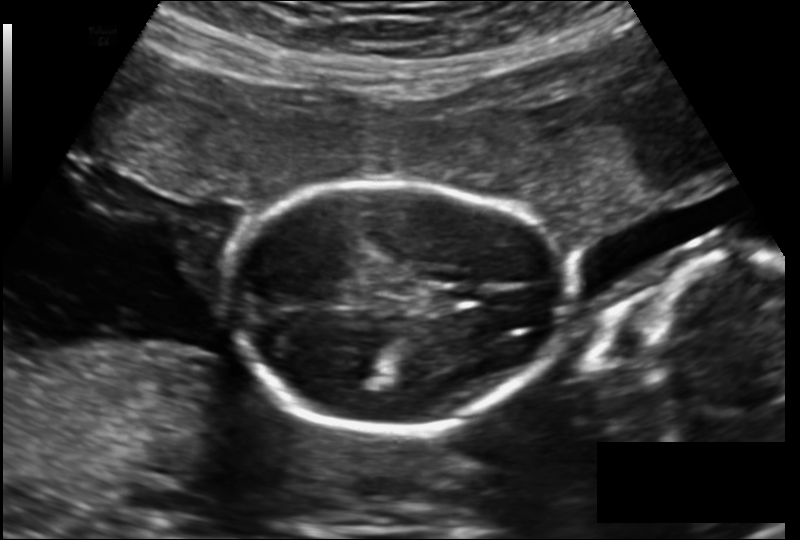
In this fetal head ultrasound, give the bounding box of the fetal head. Image width: 125.7 mm.

[229,182,567,430]